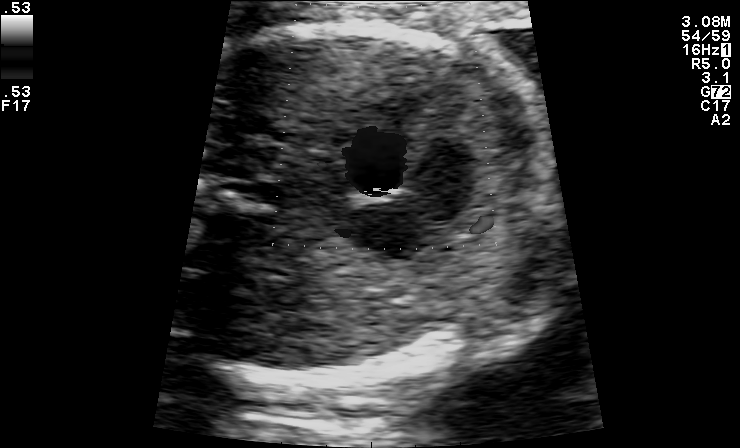
Identify the standard plane in this ultrasound image: fetal abdomen, fetal brain, fetal femur, fetal thorax, maternal cervix, or other. If it's fetal brain and one of the three standard brain planes (trans-thalamic, trans-cerebellum, trans-ventricular), name which.

Other